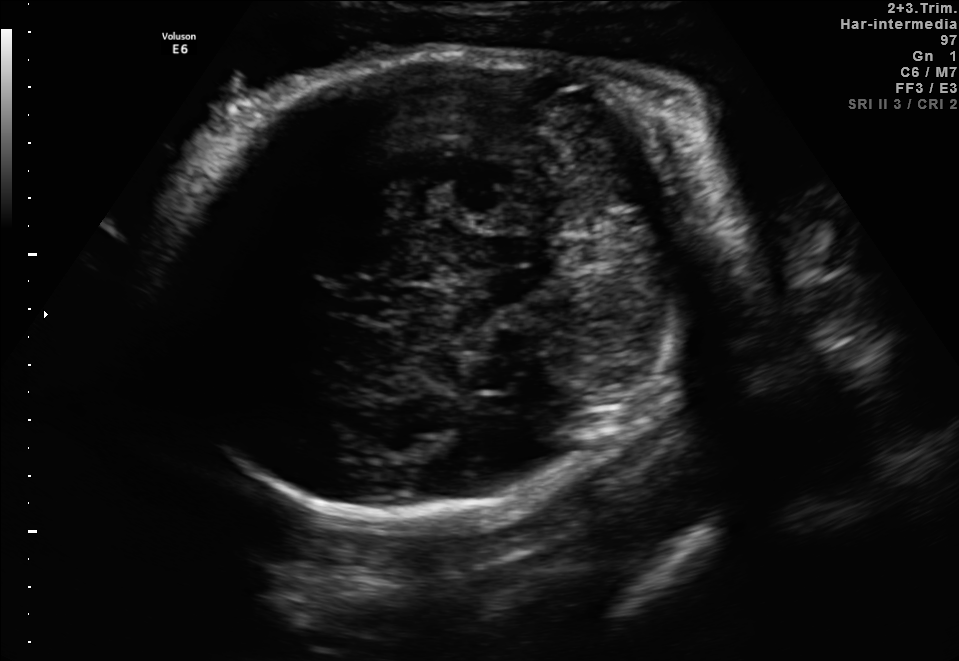
Fetal brain, trans-thalamic plane. Where is the fetal head?

Head bounding box: [161,53,686,528]